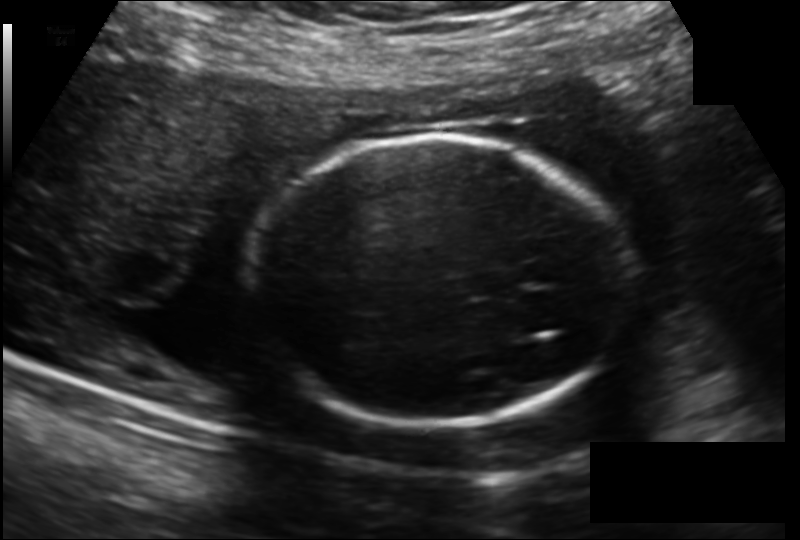
Estimate the fetal head circumference from this 2D ultrasound.

Head circumference: 183.1 mm (image width 132.5 mm).